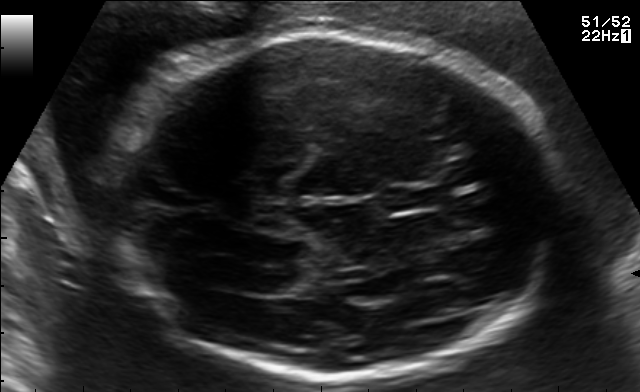
Fetal brain, trans-ventricular plane. Locate the fetal head.

Head: [97,28,575,383]